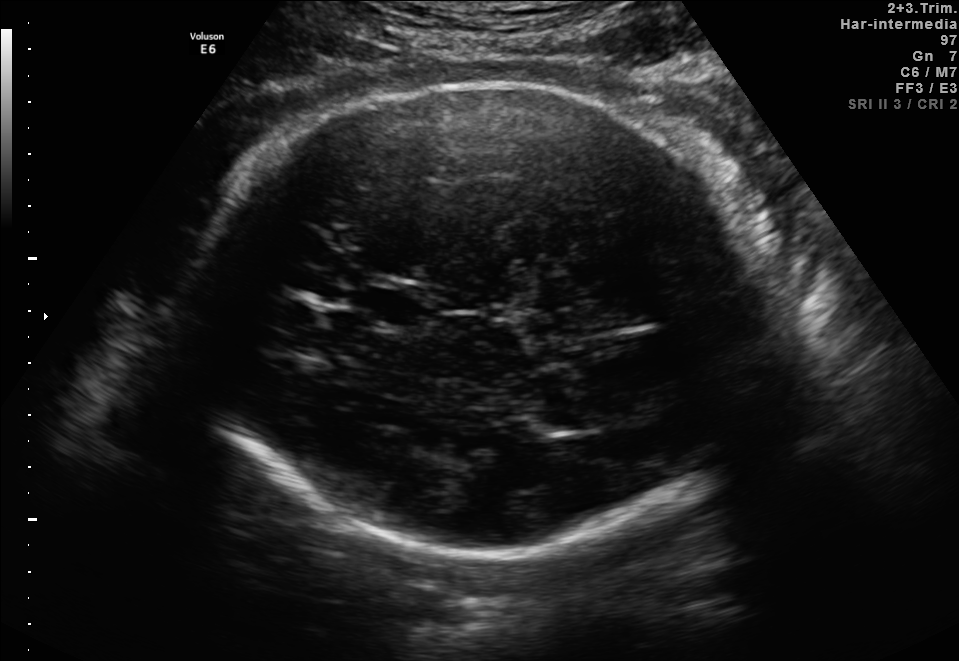
Fetal brain, trans-thalamic plane. Where is the lateral ventricle?

Lateral ventricle bounding box: [532,403,607,435]